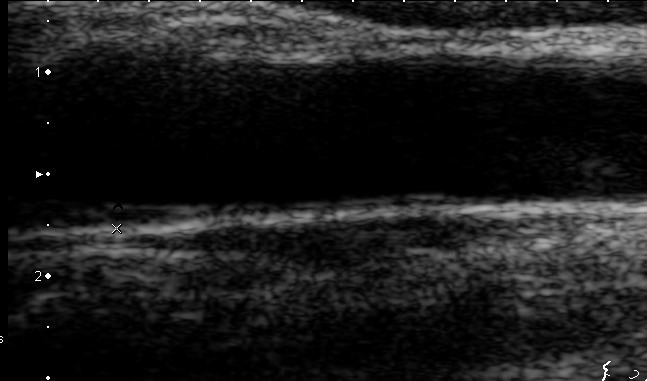
Which standard ultrasound plane is shown: fetal abdomen, fetal brain, fetal femur, fetal thorax, maternal cervix, or other? If it's fetal brain and one of the three standard brain planes (trans-thalamic, trans-cerebellum, trans-ventricular), name which.

Other